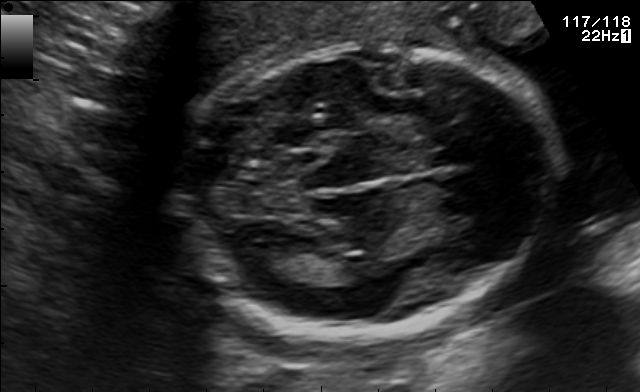
Fetal brain, trans-thalamic plane. Locate the fetal head and, if visible, the cavum septum pellucidum (CSP) and lateral ventricle (LV). Give bounding boxes as [x1,y1,x2,y2].

Head: [186,43,552,334]
Lateral ventricle: [237,234,313,282]